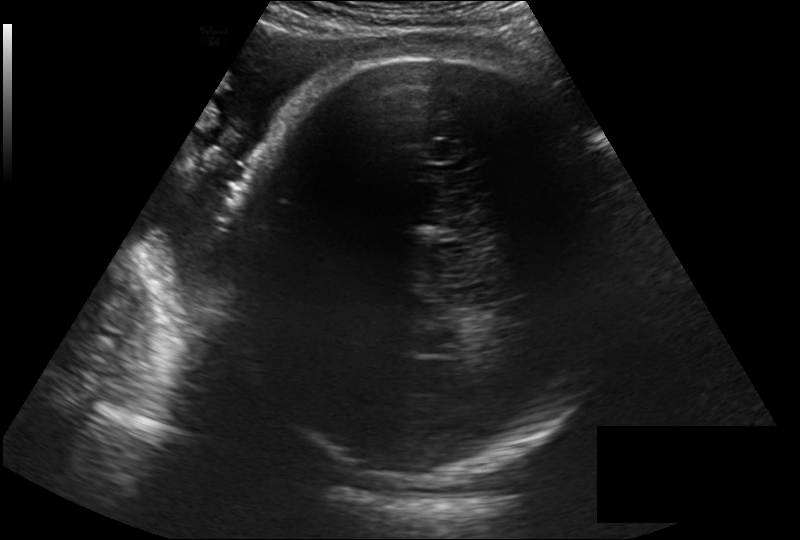
From this fetal ultrasound, estimate the head circumference (image width 206.0 mm).

Head circumference: 330.7 mm.